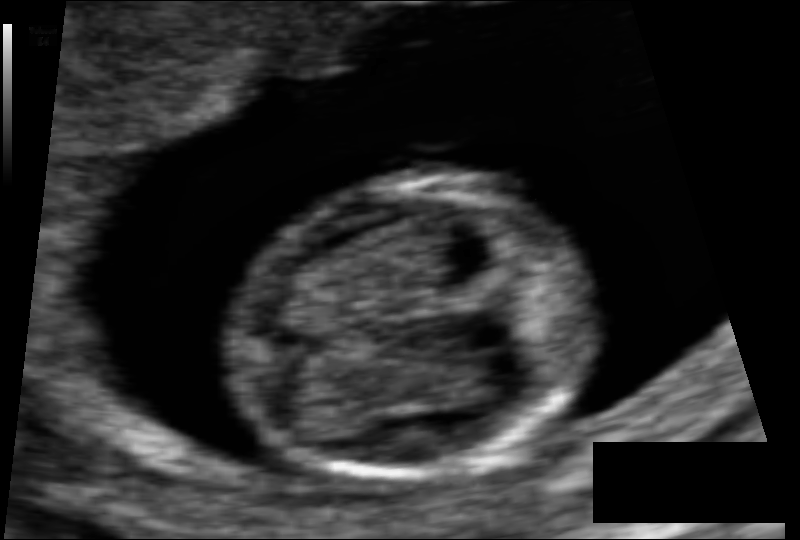
Measure the fetal head circumference shown in this ultrasound image. Image width: 51.5 mm.

Head circumference: 69.9 mm.